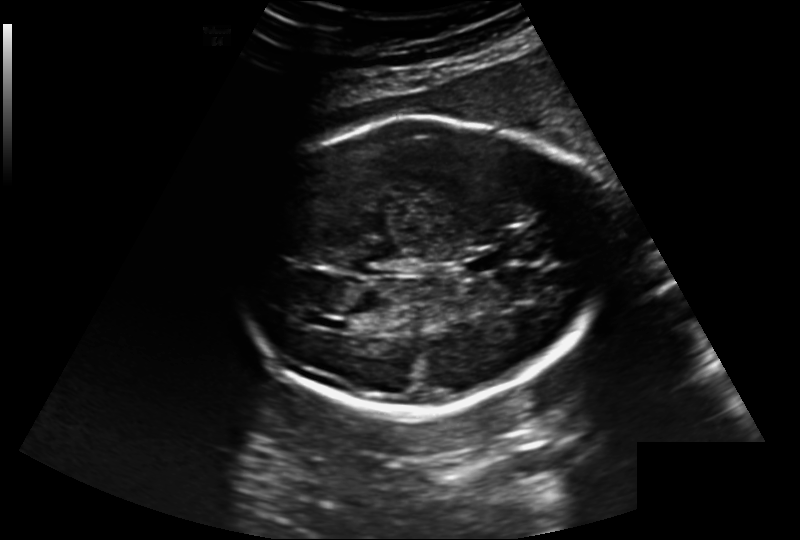
In this fetal head ultrasound, give the bounding box of the cavum septum pellucidum. Image width: 175.6 mm.

[462,251,500,278]